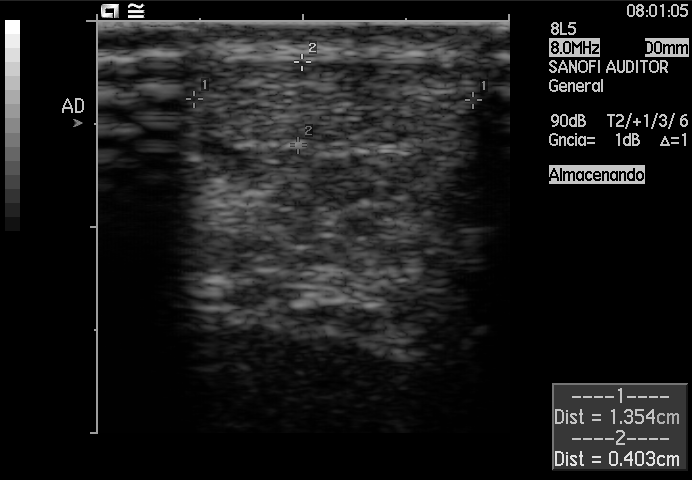
Which standard ultrasound plane is shown: fetal abdomen, fetal brain, fetal femur, fetal thorax, maternal cervix, or other? If it's fetal brain and one of the three standard brain planes (trans-thalamic, trans-cerebellum, trans-ventricular), name which.

Other